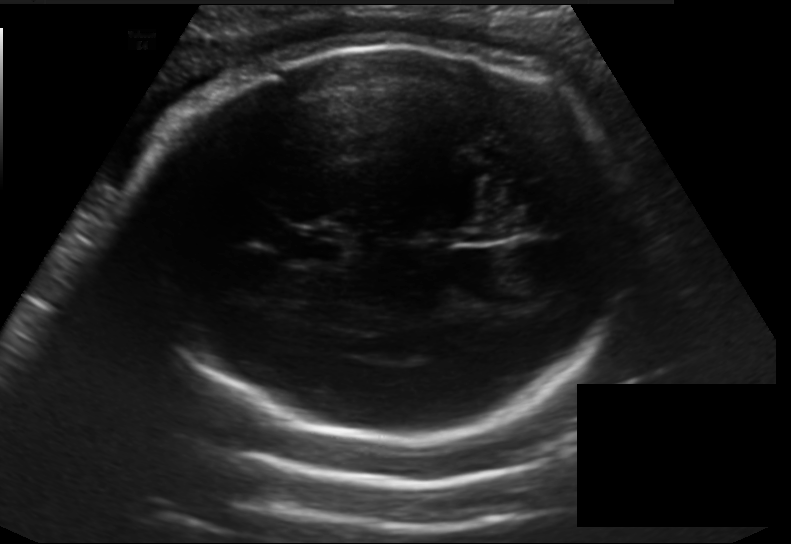
In this fetal head ultrasound, give the bounding box of the fetal head. Image width: 156.8 mm.

[135,41,629,444]